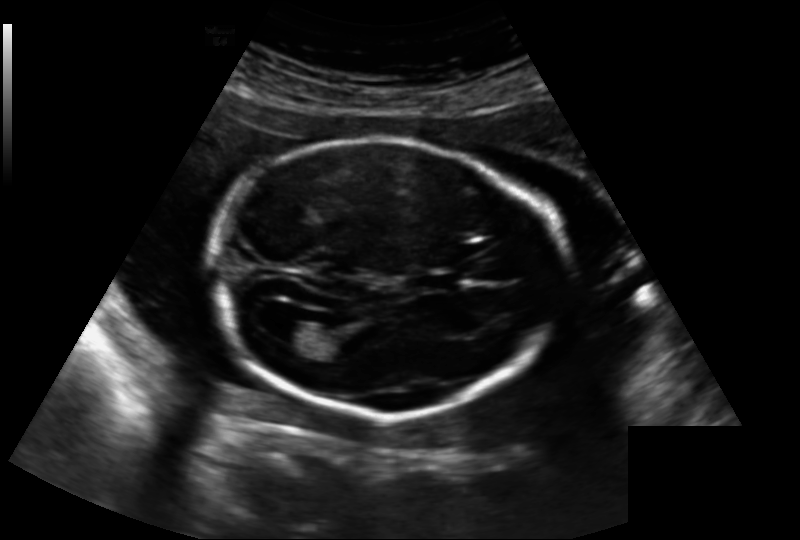
What is the fetal head circumference? Image width is 150.3 mm.

193.1 mm